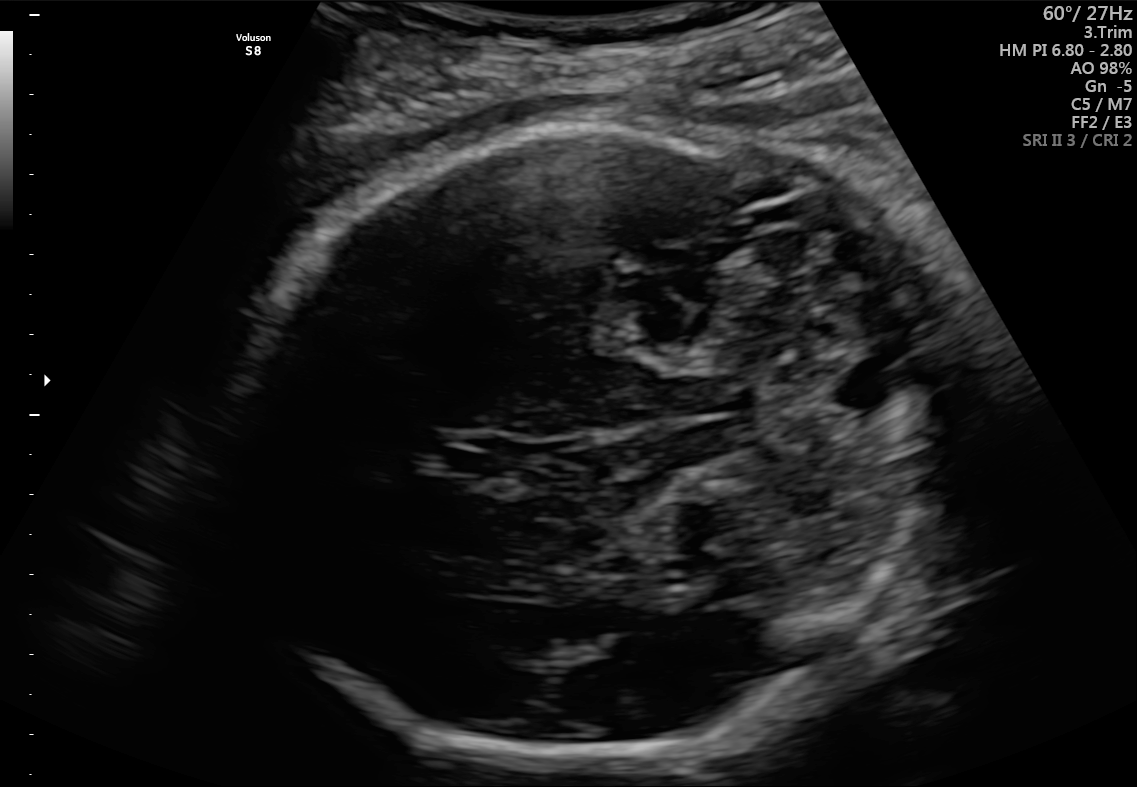
Fetal brain, trans-cerebellum plane. Locate the fetal head and, if visible, the cavum septum pellucidum (CSP) and lateral ventricle (LV). Give bounding boxes as [x1,y1,x2,y2].

Head: [230,127,947,755]